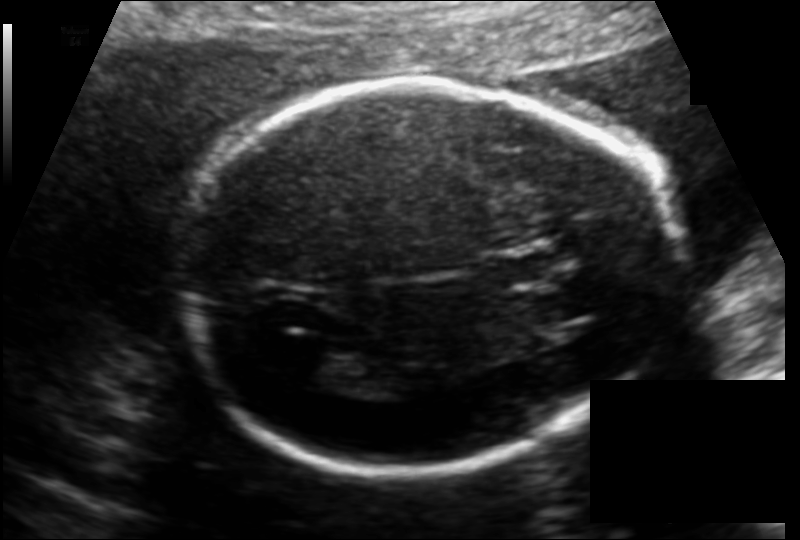
Fetal head ultrasound. Image width: 104.3 mm. Locate the lateral ventricle.

Lateral ventricle: [288,339,367,392]